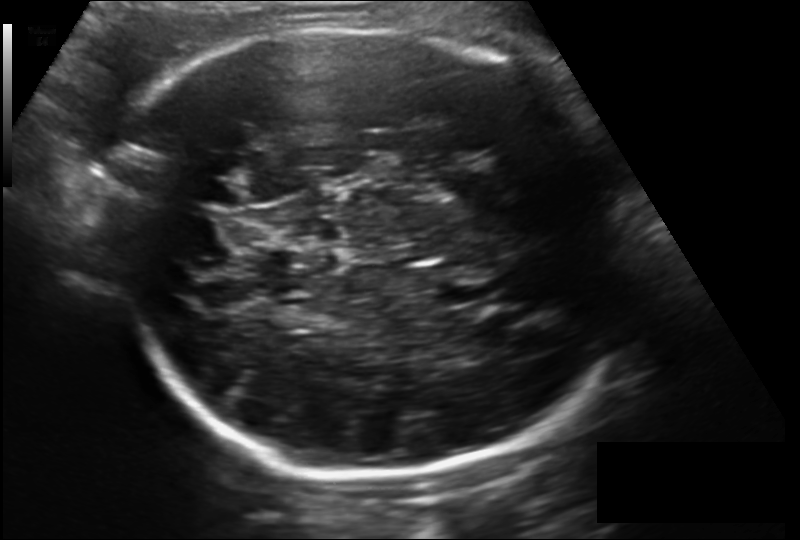
Fetal head ultrasound. Image width: 152.2 mm. Give [x1,y1,x2,y2] bounding boxes for each visible structure among: fetal head, CSP, LV.

Head: [97,28,630,476]